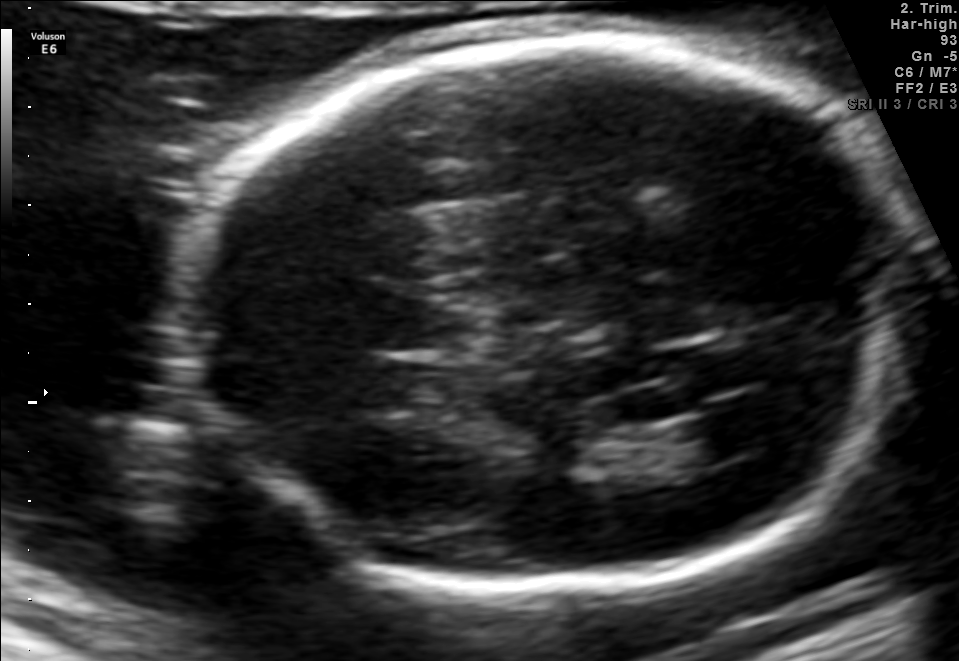
Fetal brain, trans-ventricular plane. Where is the lateral ventricle?

Lateral ventricle bounding box: [670,390,788,476]